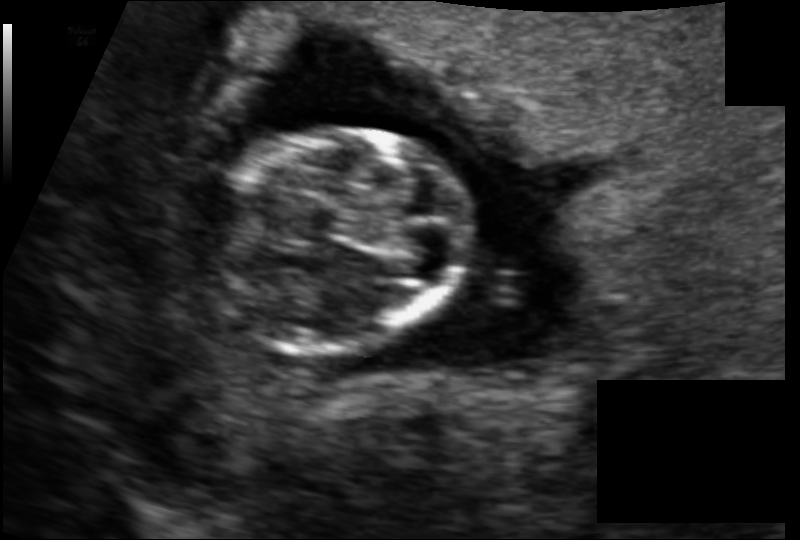
From this fetal ultrasound, estimate the head circumference (image width 77.7 mm).

Head circumference: 75.9 mm.